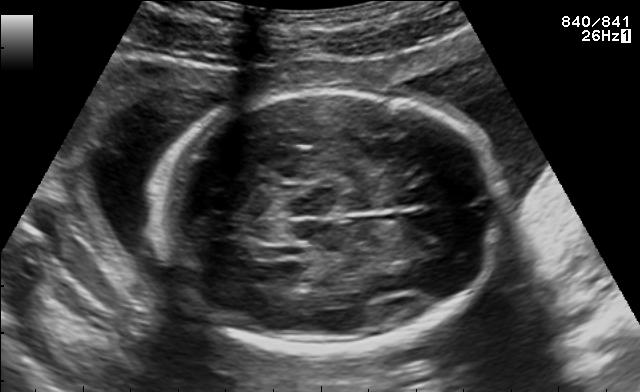
Fetal brain, trans-thalamic plane. Where is the fetal head?

Head bounding box: [152,90,507,353]